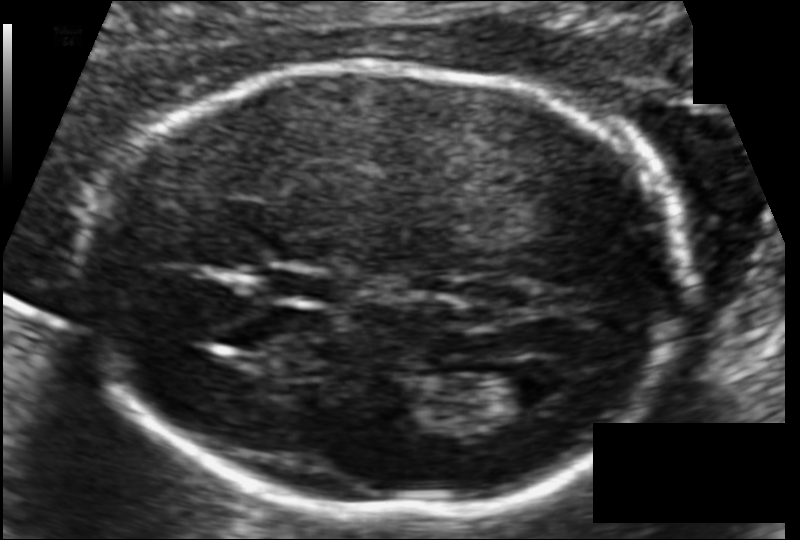
In this fetal head ultrasound, give the bounding box of the lateral ventricle. Image width: 81.8 mm.

[478,350,571,420]